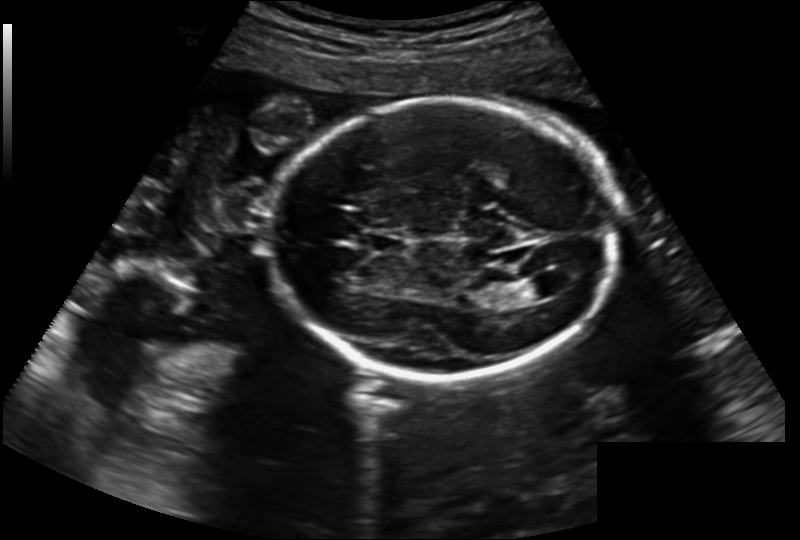
Fetal head ultrasound. Image width: 161.7 mm. Locate the cavum septum pellucidum.

CSP: [368,231,405,252]